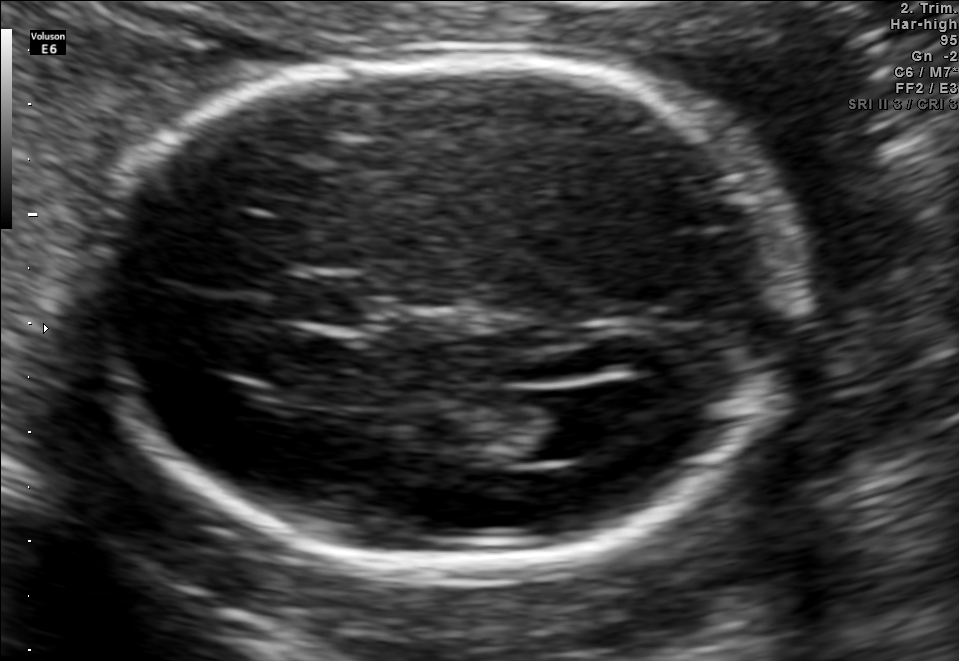
Fetal brain, trans-ventricular plane. Where is the lateral ventricle?

Lateral ventricle bounding box: [518,386,629,462]